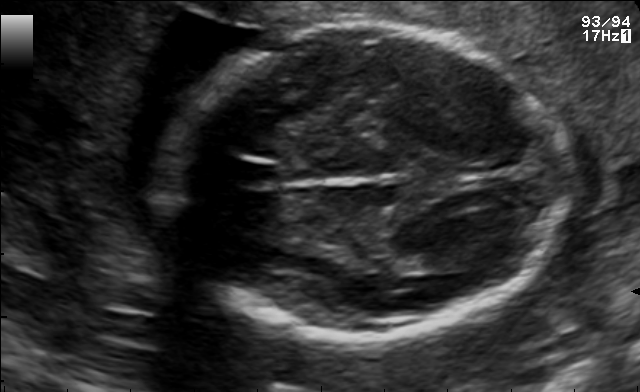
Fetal brain, trans-thalamic plane. Locate the cavum septum pellucidum.

CSP: [228,160,279,188]